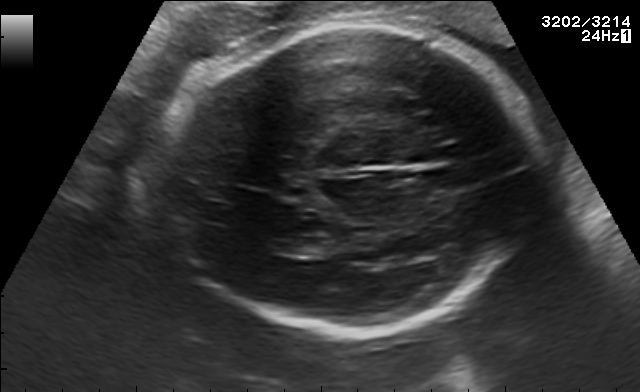
Fetal brain, trans-thalamic plane. Locate the fetal head.

Head: [162,21,540,337]